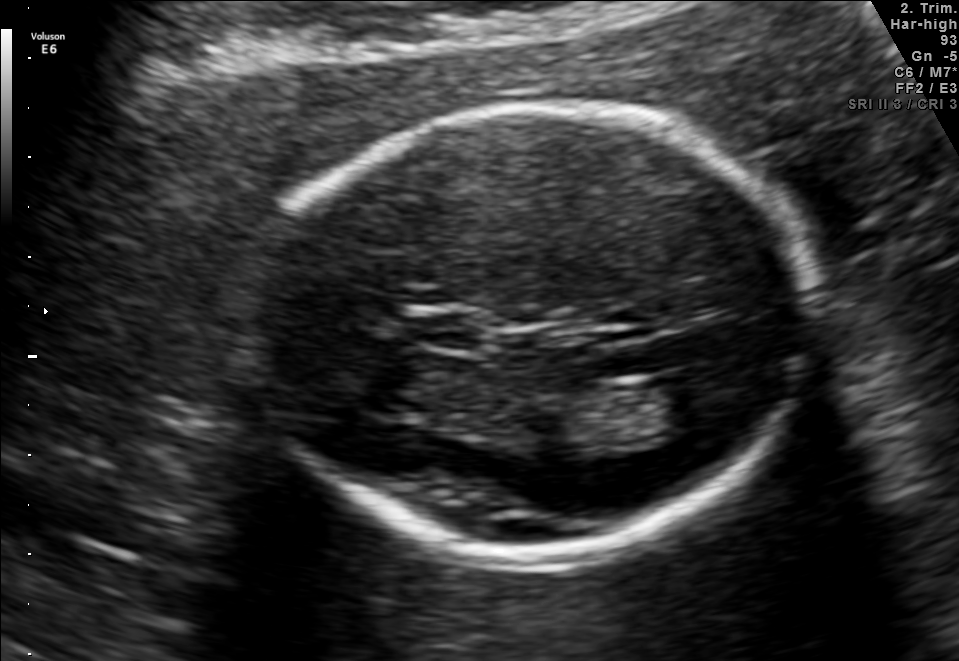
Fetal brain, trans-thalamic plane. Give [x1,y1,x2,y2] bounding boxes for each visible structure among: fetal head, CSP, LV.

Head: [253,105,810,550]
CSP: [415,313,482,349]
Lateral ventricle: [604,370,714,444]